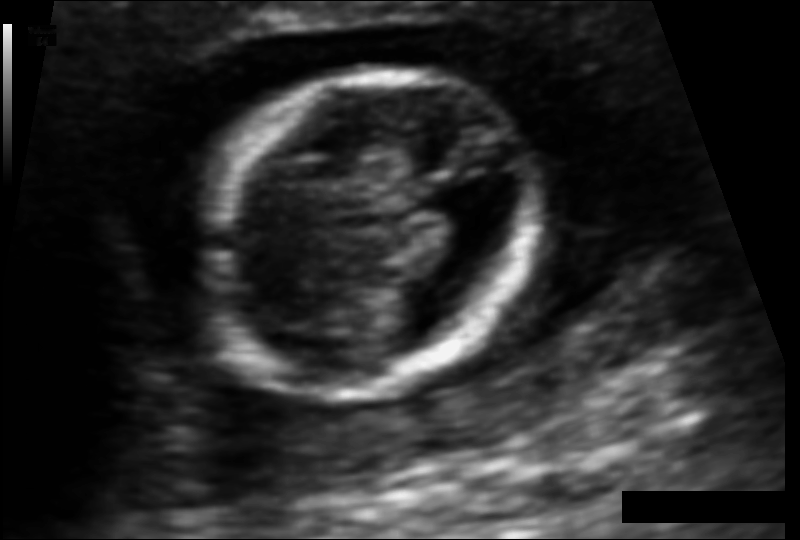
What is the fetal head circumference? Image width is 73.5 mm.

98.7 mm